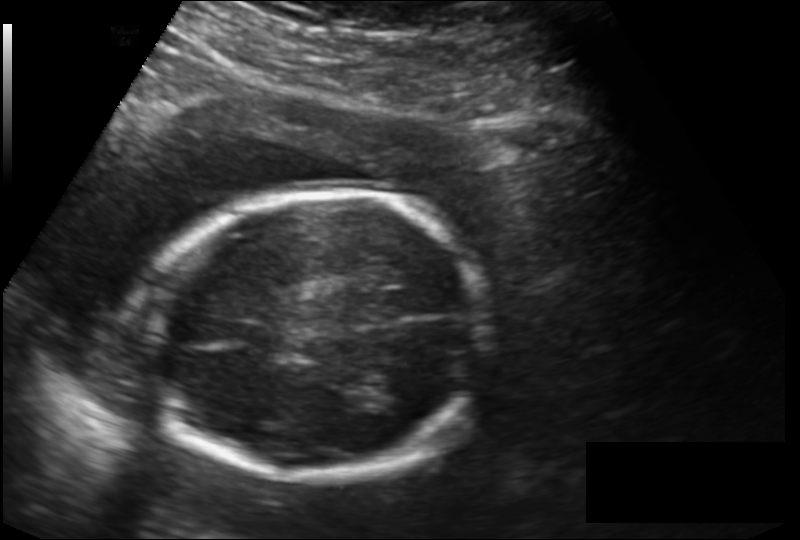
What is the fetal head circumference? Image width is 133.1 mm.

173.1 mm